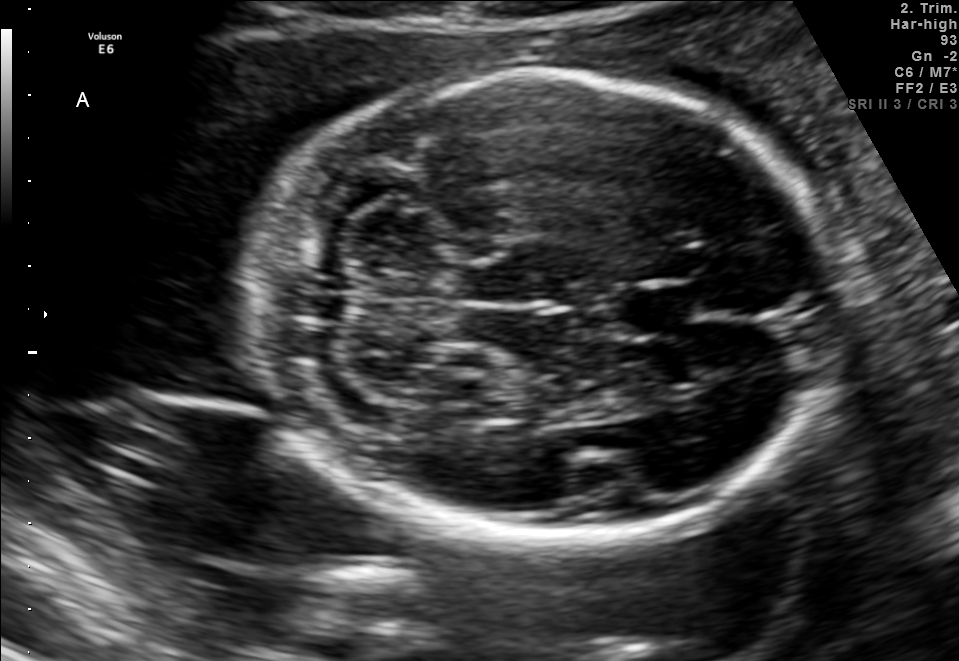
In this fetal brain, trans-cerebellum plane, give the bounding box of the cavum septum pellucidum.

[615,279,697,340]